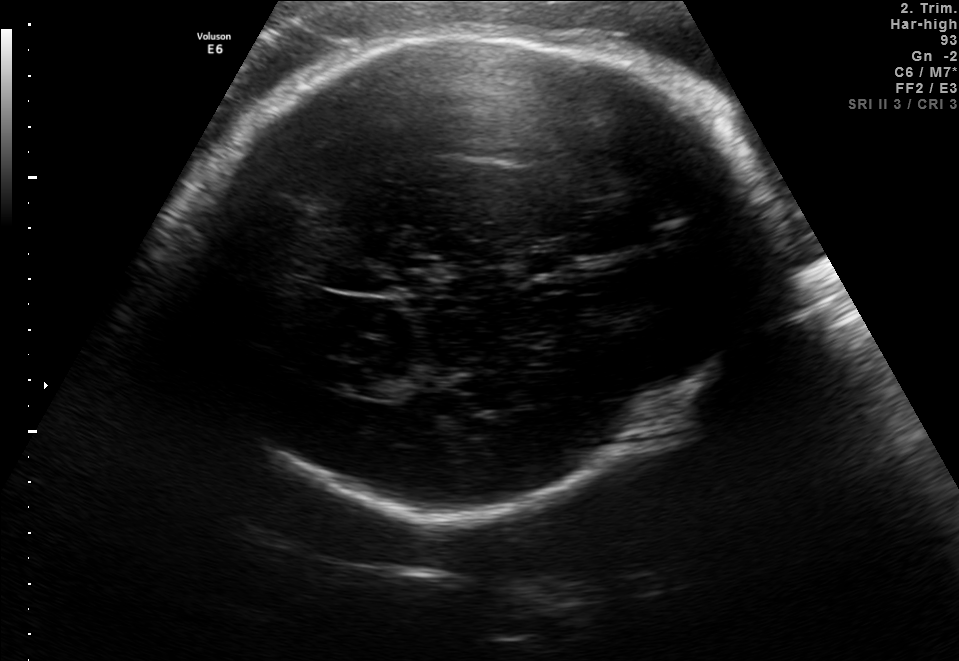
In this fetal brain, trans-thalamic plane, give bounding boxes for the head outline, cavum septum pellucidum (CSP), and lateral ventricle (LV), where visible.

Head: [188,35,759,514]
CSP: [523,251,573,275]
Lateral ventricle: [341,363,410,403]